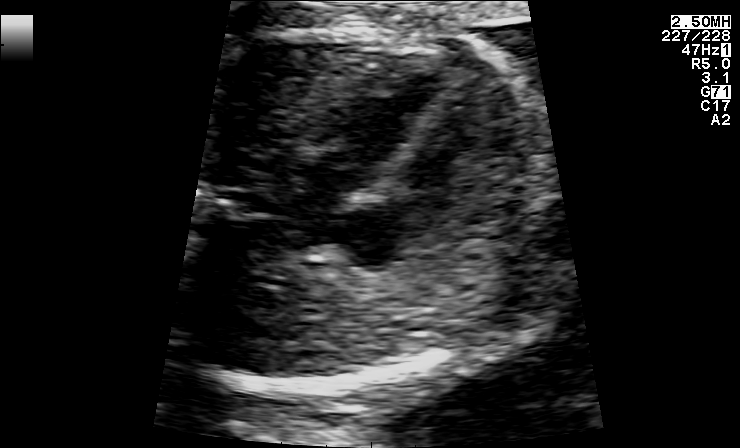
Classify this ultrasound image as one of these — fetal abdomen, fetal brain, fetal femur, fetal thorax, maternal cervix, or other. If it's fetal brain and one of the three standard brain planes (trans-thalamic, trans-cerebellum, trans-ventricular), name which.

Fetal thorax